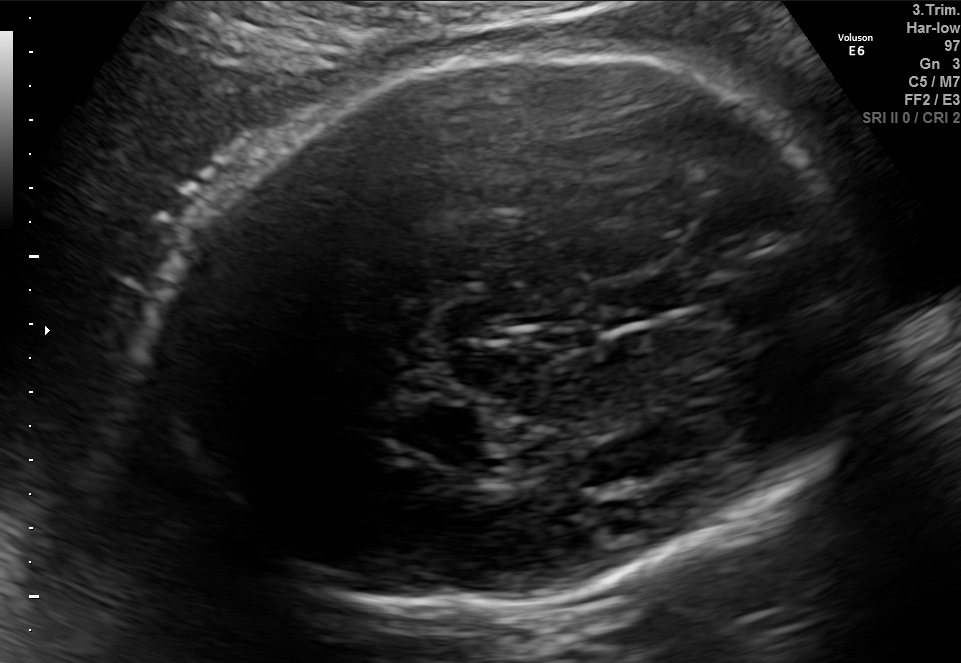
In this fetal brain, trans-thalamic plane, give the bounding box of the cavum septum pellucidum.

[589,267,693,332]